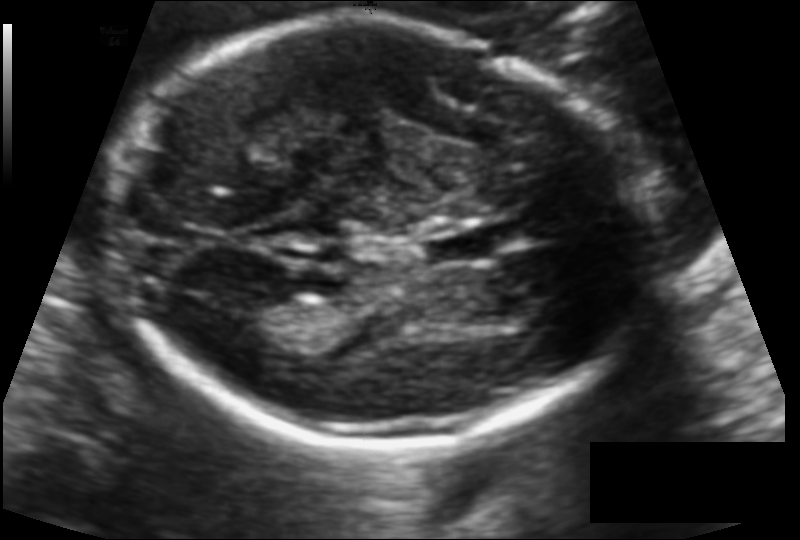
Fetal head ultrasound. Image width: 90.9 mm. Where is the lateral ventricle?

Lateral ventricle bounding box: [231,287,309,345]